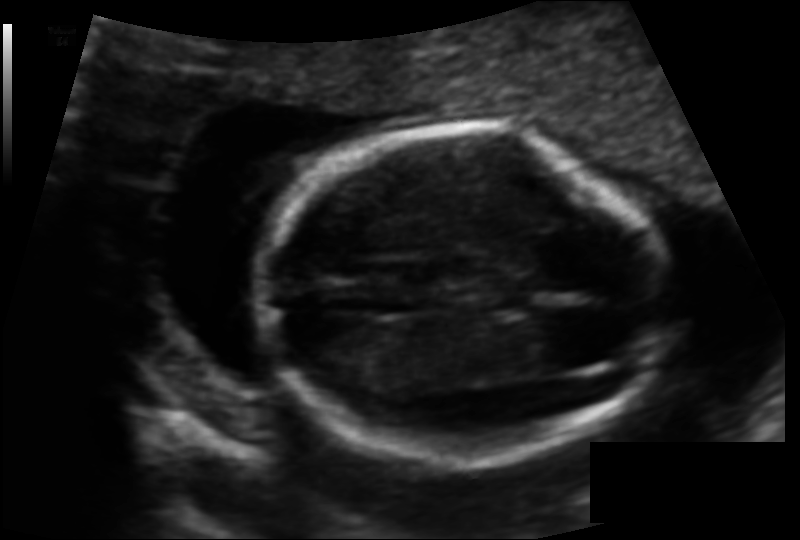
In this fetal head ultrasound, give the bounding box of the cavum septum pellucidum. Image width: 81.7 mm.

[486,283,530,312]